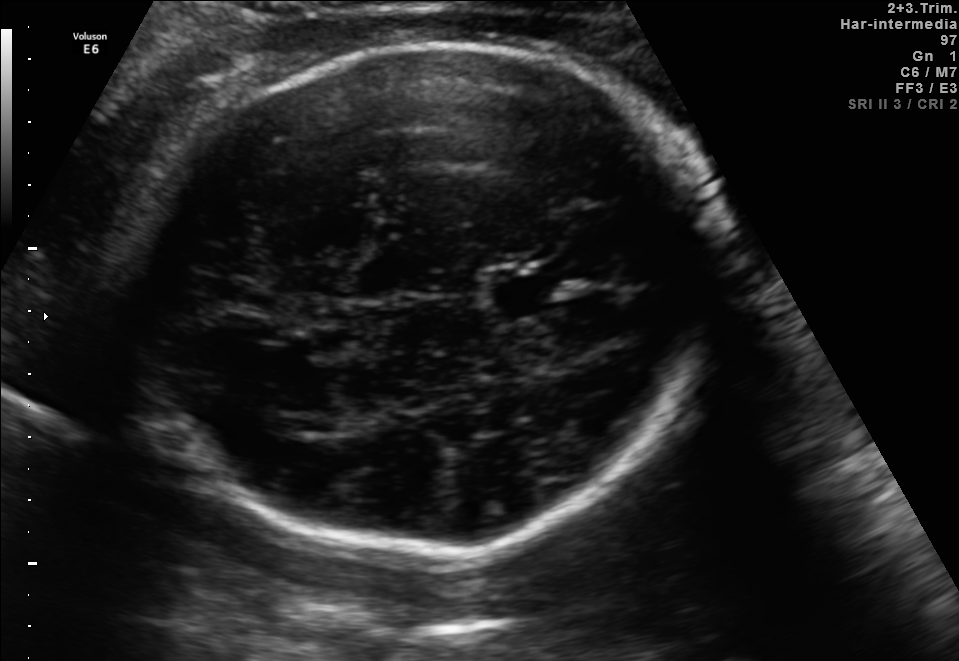
Which standard ultrasound plane is shown: fetal abdomen, fetal brain, fetal femur, fetal thorax, maternal cervix, or other? If it's fetal brain and one of the three standard brain planes (trans-thalamic, trans-cerebellum, trans-ventricular), name which.

Fetal brain (trans-thalamic plane)